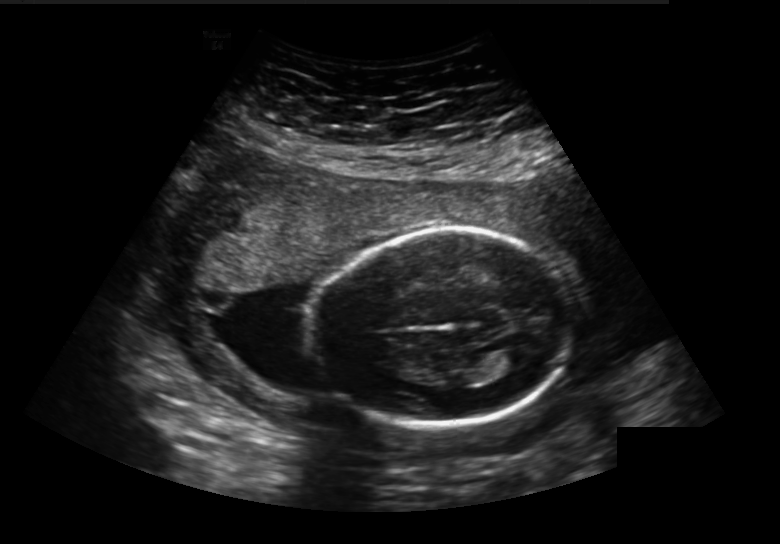
Fetal head ultrasound. Image width: 184.0 mm. Where is the fetal head?

Head bounding box: [314,230,572,428]